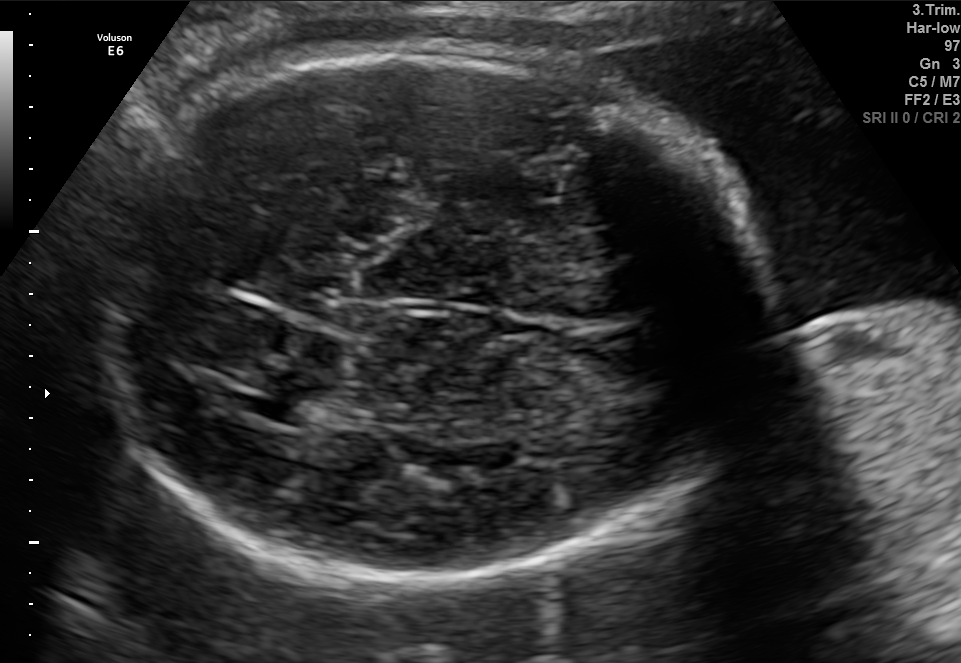
Fetal brain, trans-thalamic plane. Give [x1,y1,x2,y2] bounding boxes for each visible structure among: fetal head, CSP, LV.

Head: [86,43,775,580]